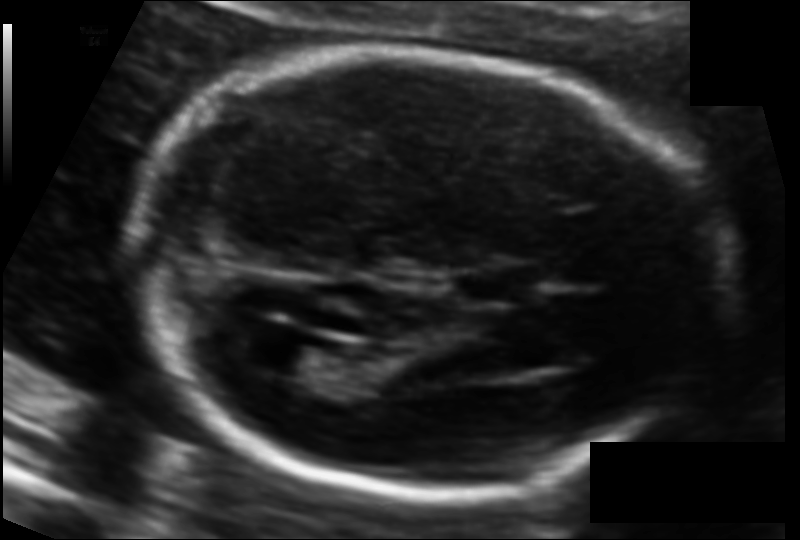
In this fetal head ultrasound, give the bounding box of the lateral ventricle. Image width: 82.9 mm.

[253,332,341,393]